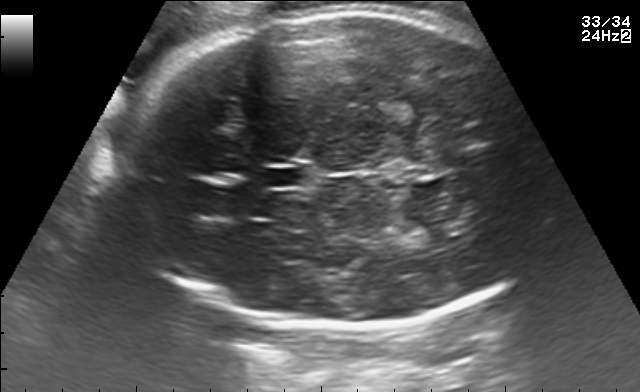
In this fetal brain, trans-thalamic plane, give the bounding box of the fetal head.

[119,11,547,329]